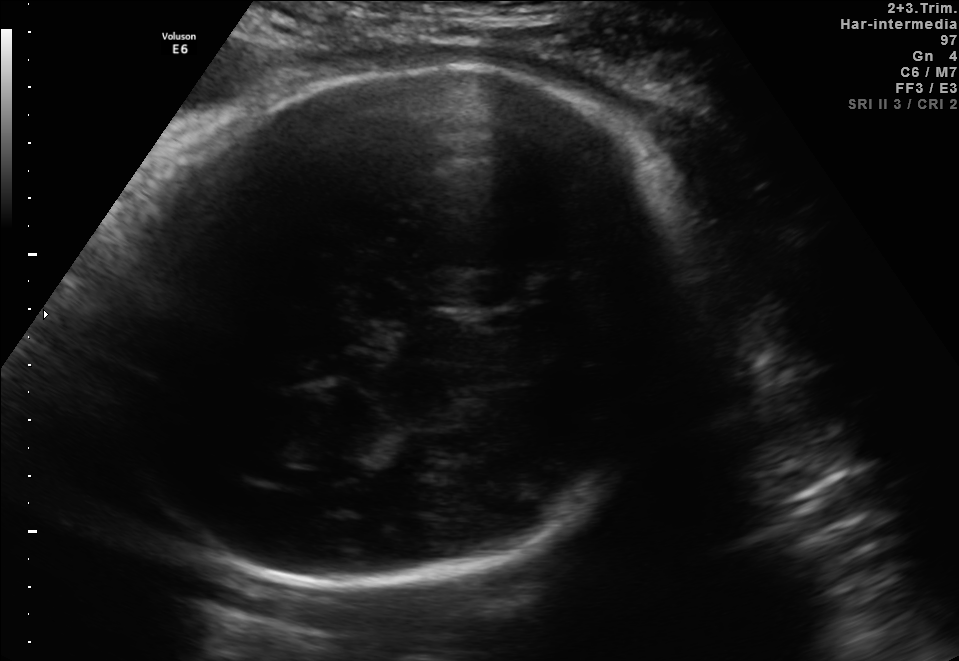
Which standard ultrasound plane is shown: fetal abdomen, fetal brain, fetal femur, fetal thorax, maternal cervix, or other? If it's fetal brain and one of the three standard brain planes (trans-thalamic, trans-cerebellum, trans-ventricular), name which.

Fetal brain (trans-thalamic plane)